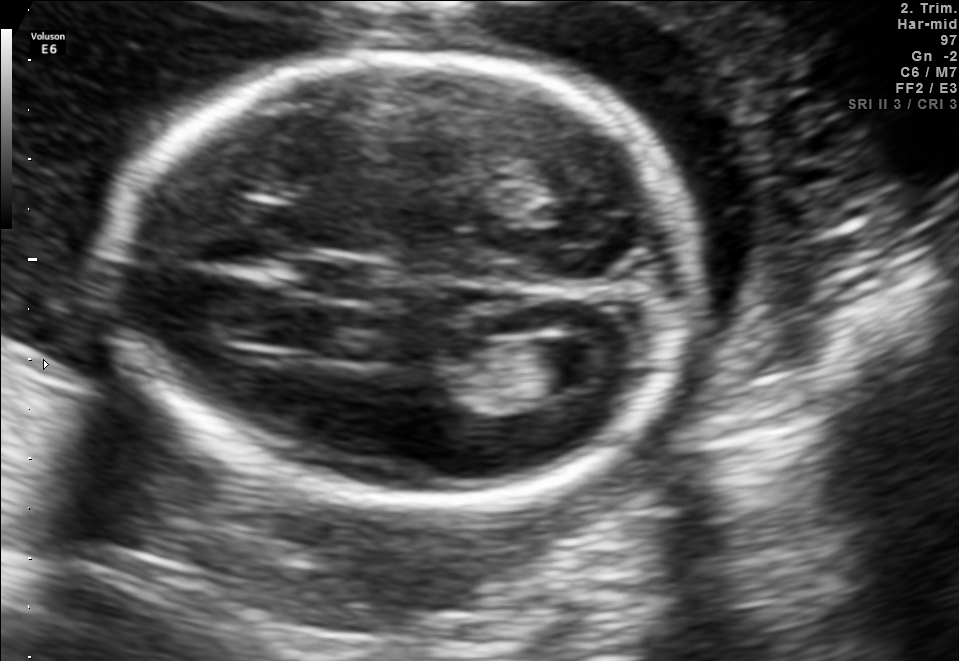
Fetal brain, trans-ventricular plane. Give [x1,y1,x2,y2] bounding boxes for each visible structure among: fetal head, CSP, LV.

Head: [94,44,711,521]
CSP: [293,257,374,302]
Lateral ventricle: [538,334,619,389]